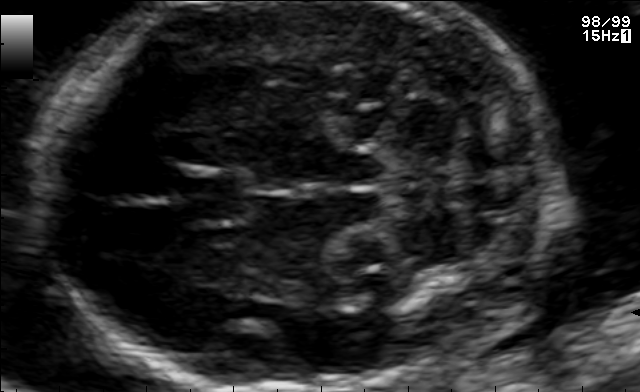
Which standard ultrasound plane is shown: fetal abdomen, fetal brain, fetal femur, fetal thorax, maternal cervix, or other? If it's fetal brain and one of the three standard brain planes (trans-thalamic, trans-cerebellum, trans-ventricular), name which.

Fetal brain (trans-cerebellum plane)